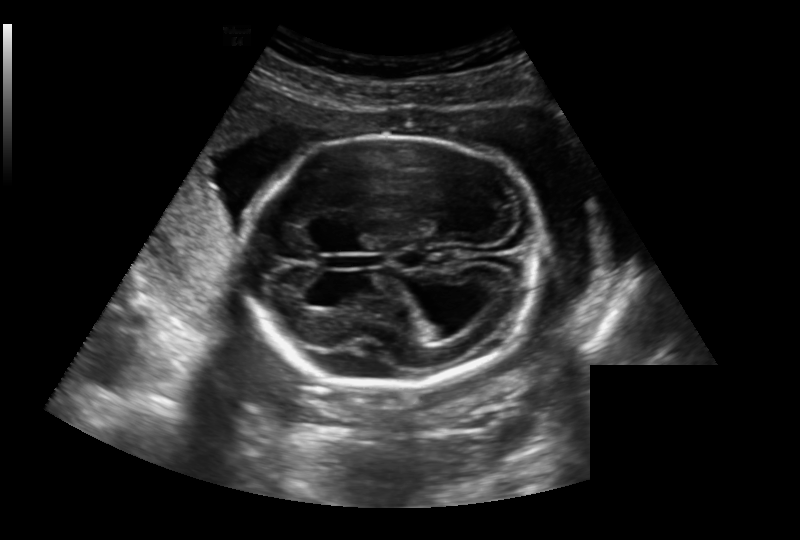
In this fetal head ultrasound, give the bounding box of the fetal head. Image width: 188.6 mm.

[242,136,541,385]